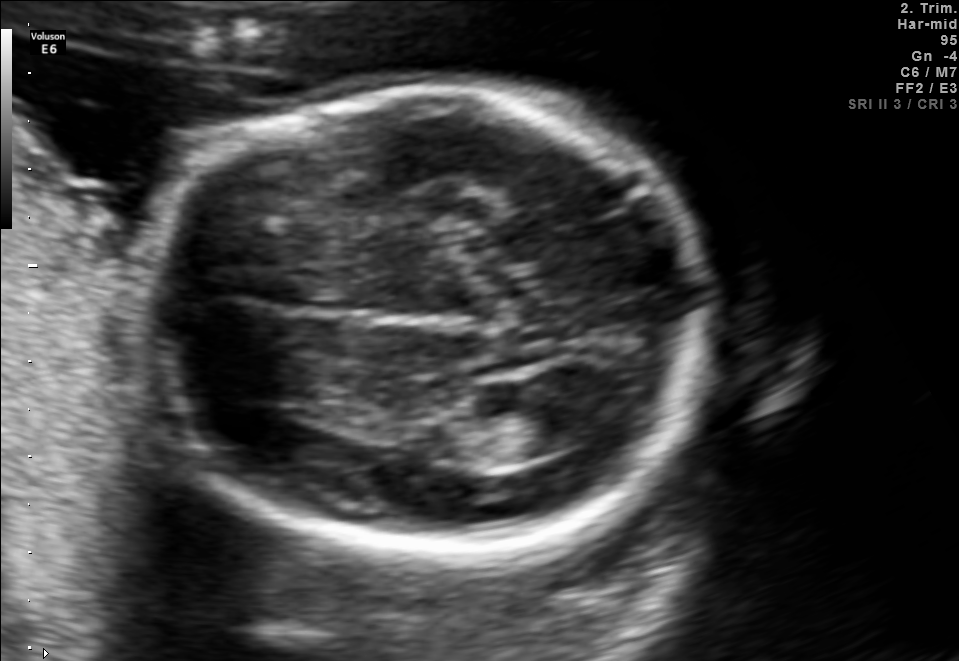
Which standard ultrasound plane is shown: fetal abdomen, fetal brain, fetal femur, fetal thorax, maternal cervix, or other? If it's fetal brain and one of the three standard brain planes (trans-thalamic, trans-cerebellum, trans-ventricular), name which.

Fetal brain (trans-ventricular plane)